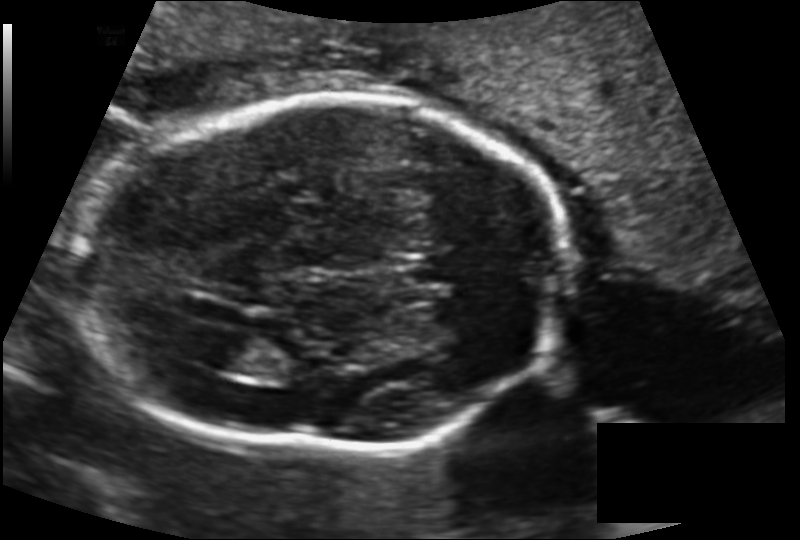
Fetal head ultrasound. Image width: 114.0 mm. Locate the fetal head and, if visible, the cavum septum pellucidum (CSP) and lateral ventricle (LV). Give bounding boxes as [x1,y1,x2,y2].

Head: [78,96,572,452]
CSP: [401,255,462,285]
Lateral ventricle: [202,330,273,378]